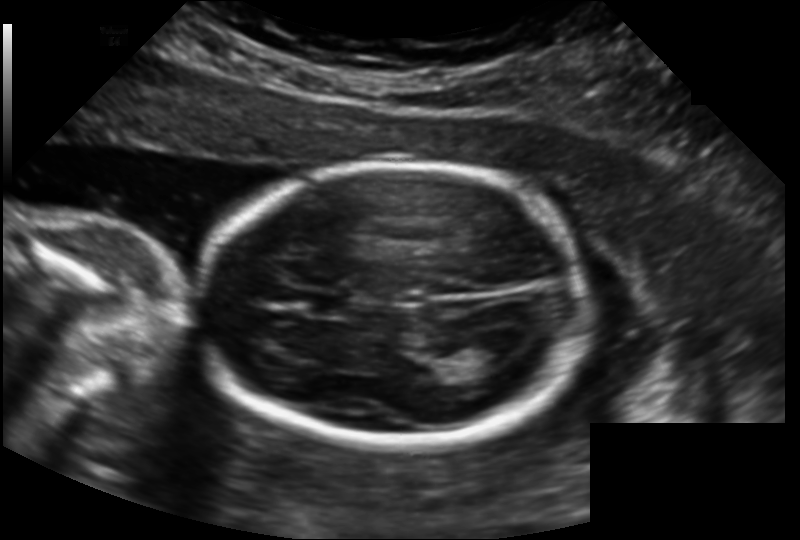
In this fetal head ultrasound, give the bounding box of the fetal head. Image width: 126.2 mm.

[200,163,590,448]